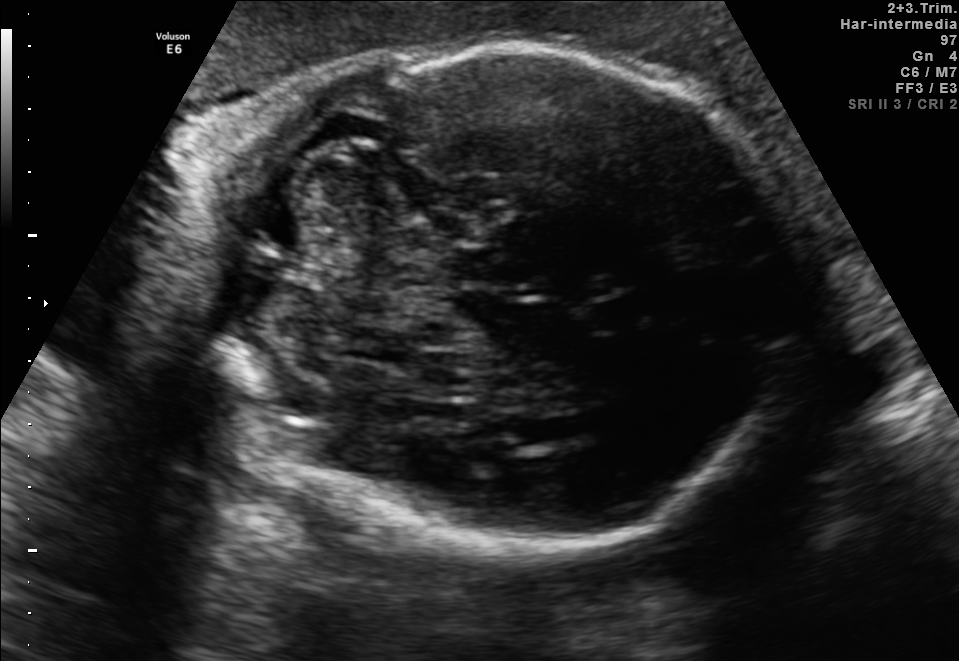
Fetal brain, trans-cerebellum plane. Give [x1,y1,x2,y2] bounding boxes for each visible structure among: fetal head, CSP, LV.

Head: [200,48,797,551]